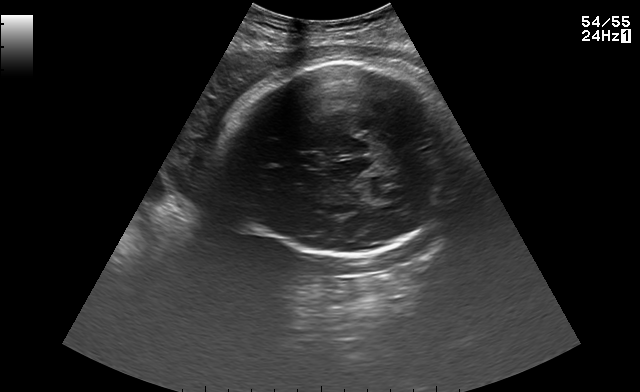
Fetal brain, trans-thalamic plane. Where is the fetal head?

Head bounding box: [226,62,455,255]